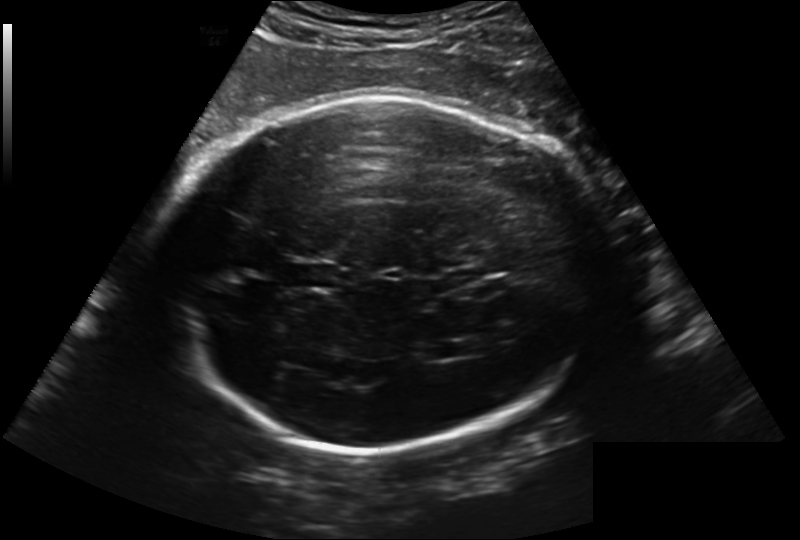
In this fetal head ultrasound, give bounding boxes for the head outline, cavum septum pellucidum (CSP), and lateral ventricle (LV), where visible. Image width: 192.7 mm.

Head: [166,96,614,450]
CSP: [287,261,338,291]
Lateral ventricle: [422,339,463,363]